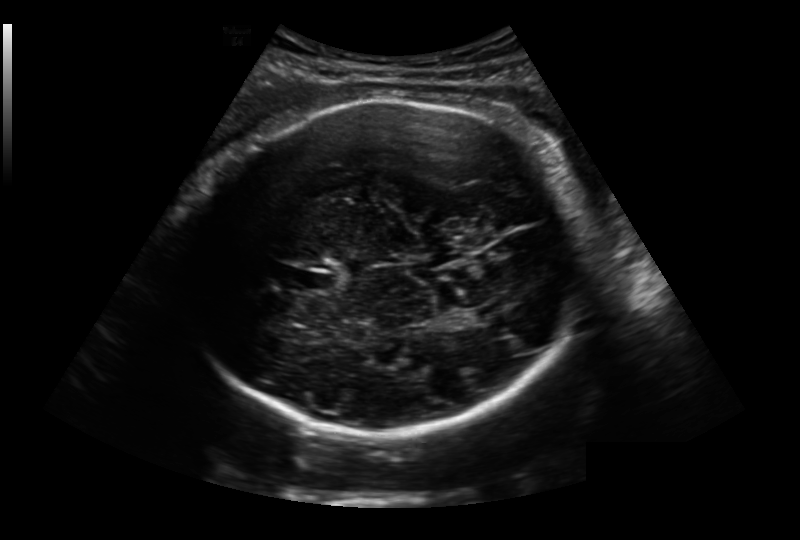
Estimate the fetal head circumference from this 2D ultrasound. Image width: 188.7 mm.

Head circumference: 278.9 mm.